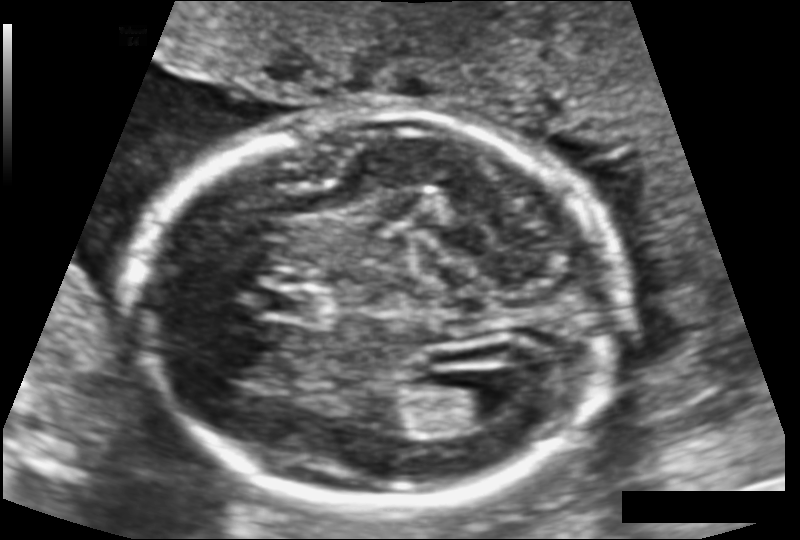
Fetal head ultrasound. Image width: 99.5 mm. Where is the fetal head?

Head bounding box: [136,112,622,511]